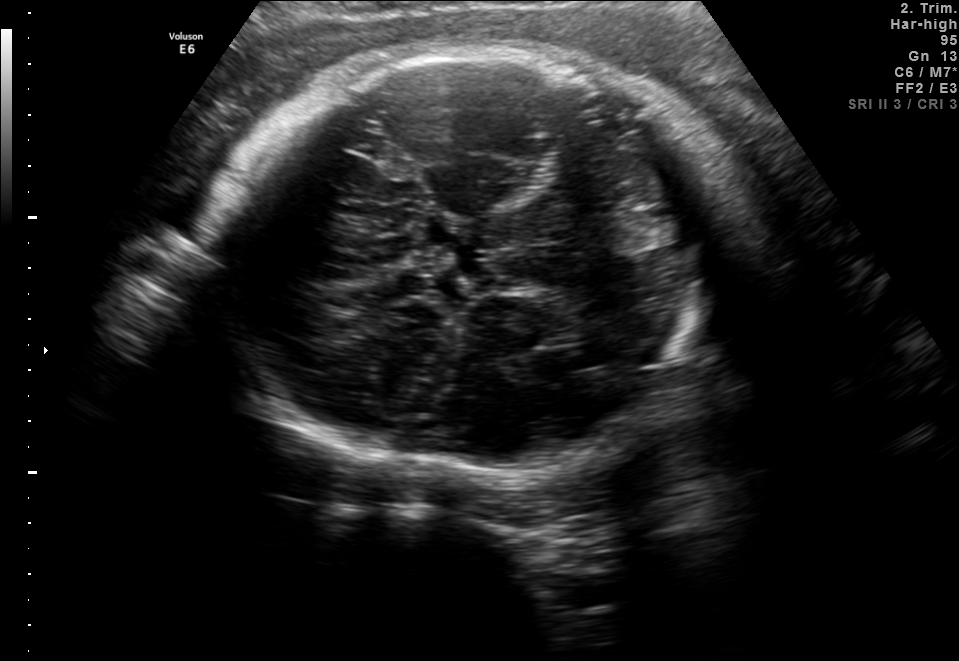
In this fetal brain, trans-thalamic plane, give the bounding box of the fetal head.

[204,49,747,472]